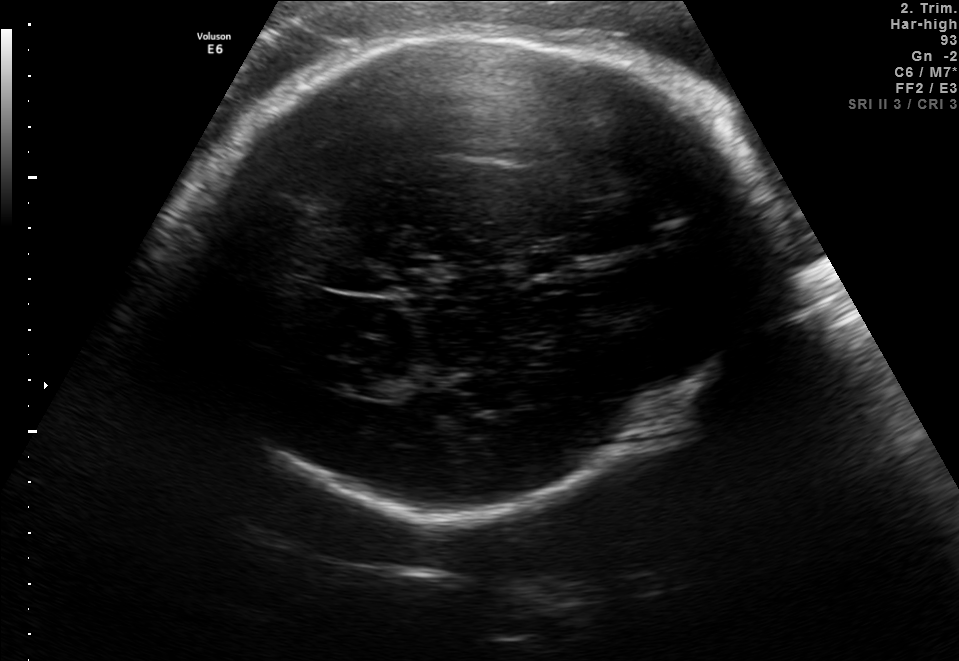
Fetal brain, trans-thalamic plane. Where is the lateral ventricle?

Lateral ventricle bounding box: [341,363,410,403]